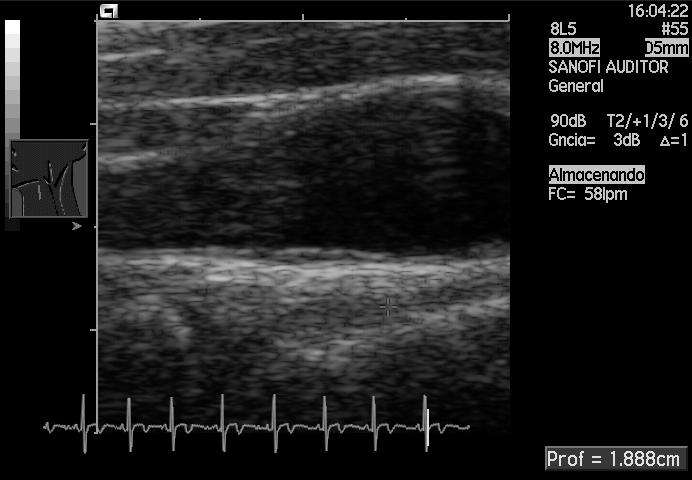
Which standard ultrasound plane is shown: fetal abdomen, fetal brain, fetal femur, fetal thorax, maternal cervix, or other? If it's fetal brain and one of the three standard brain planes (trans-thalamic, trans-cerebellum, trans-ventricular), name which.

Other